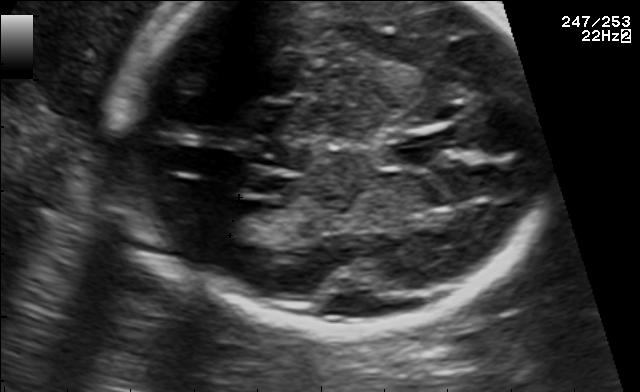
Classify this ultrasound image as one of these — fetal abdomen, fetal brain, fetal femur, fetal thorax, maternal cervix, or other. If it's fetal brain and one of the three standard brain planes (trans-thalamic, trans-cerebellum, trans-ventricular), name which.

Other